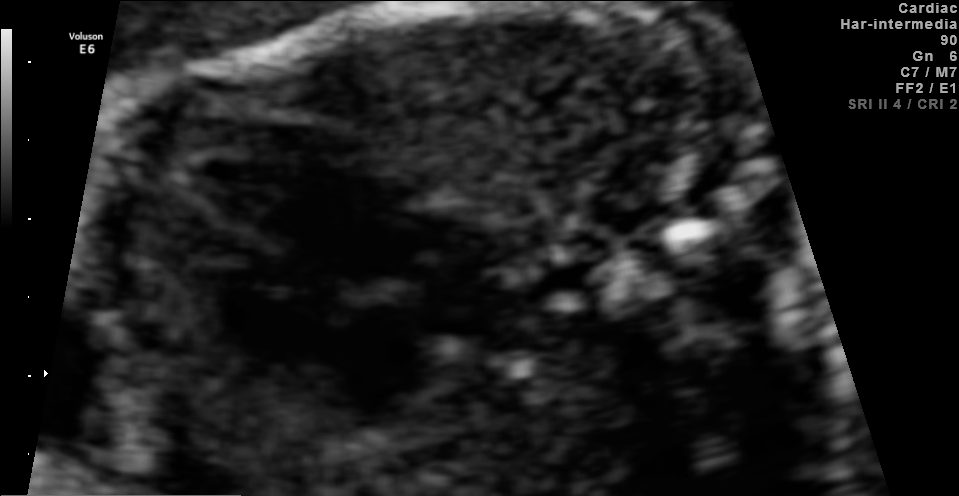
Identify the standard plane in this ultrasound image: fetal abdomen, fetal brain, fetal femur, fetal thorax, maternal cervix, or other. If it's fetal brain and one of the three standard brain planes (trans-thalamic, trans-cerebellum, trans-ventricular), name which.

Fetal thorax